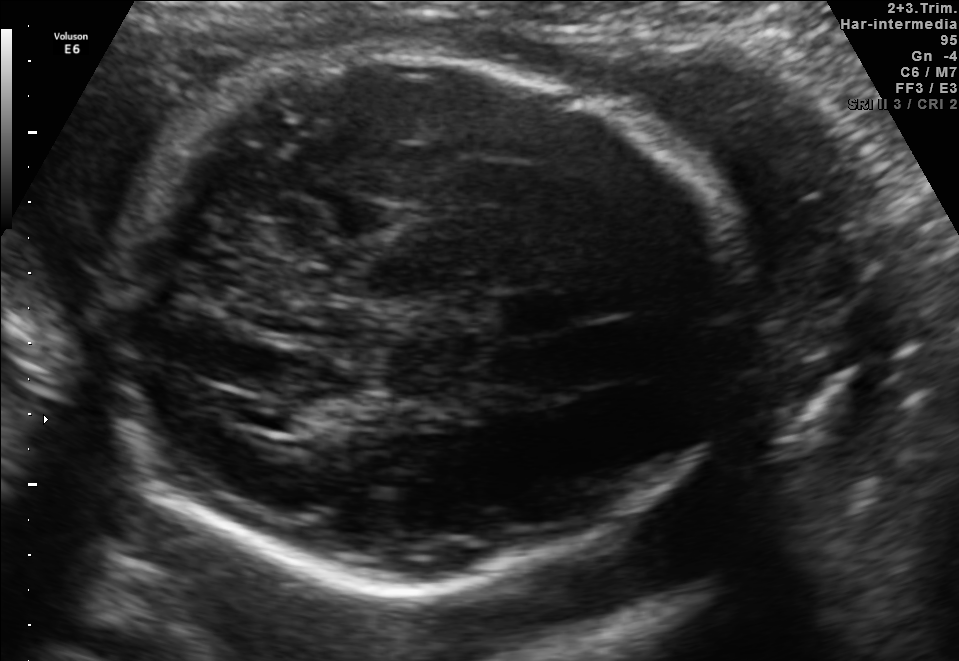
Fetal brain, trans-thalamic plane. Where is the lateral ventricle?

Lateral ventricle bounding box: [229,389,313,437]